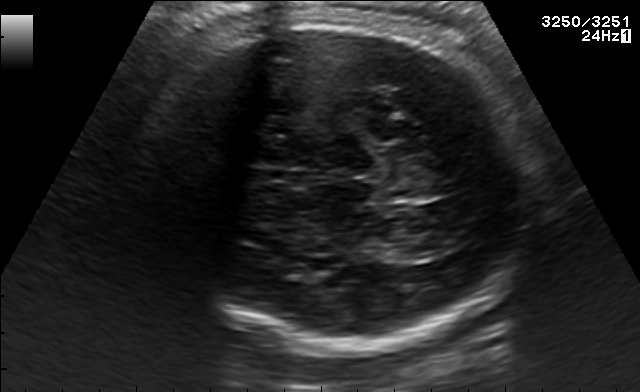
In this fetal brain, trans-thalamic plane, give the bounding box of the fetal head.

[143,20,533,349]